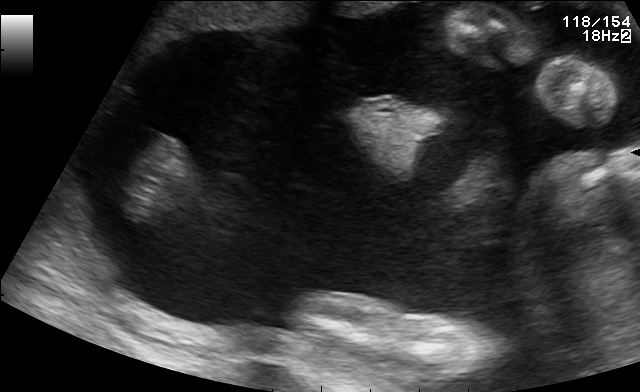
Which standard ultrasound plane is shown: fetal abdomen, fetal brain, fetal femur, fetal thorax, maternal cervix, or other? If it's fetal brain and one of the three standard brain planes (trans-thalamic, trans-cerebellum, trans-ventricular), name which.

Other